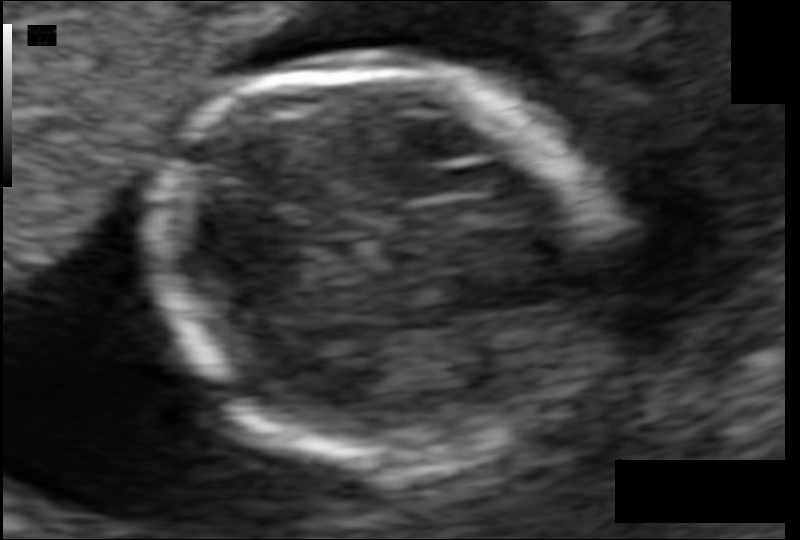
In this fetal head ultrasound, give the bounding box of the fetal head. Image width: 58.1 mm.

[152,66,606,451]